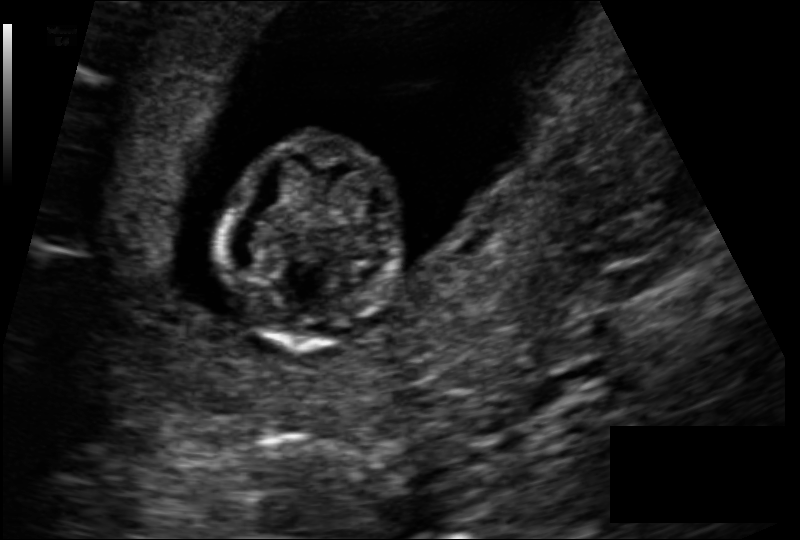
Fetal head ultrasound. Image width: 90.6 mm. Locate the fetal head.

Head: [219,137,405,350]